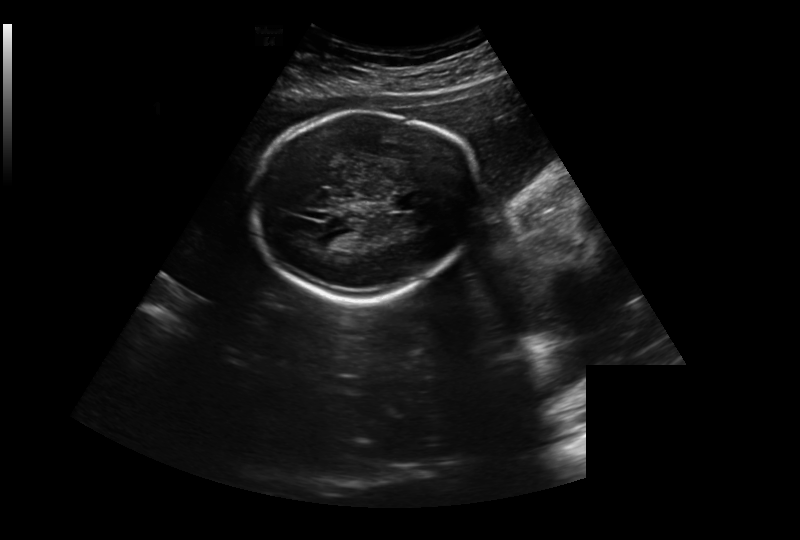
What is the fetal head circumference? Image width is 260.8 mm.

220.8 mm